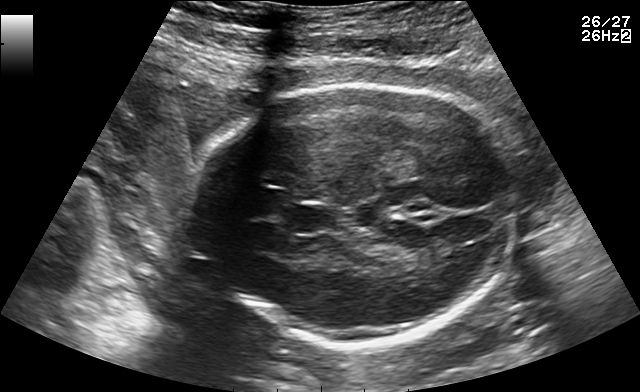
Fetal brain, trans-thalamic plane. Locate the fetal head and, if visible, the cavum septum pellucidum (CSP) and lateral ventricle (LV). Give bounding boxes as [x1,y1,x2,y2].

Head: [185,85,519,348]